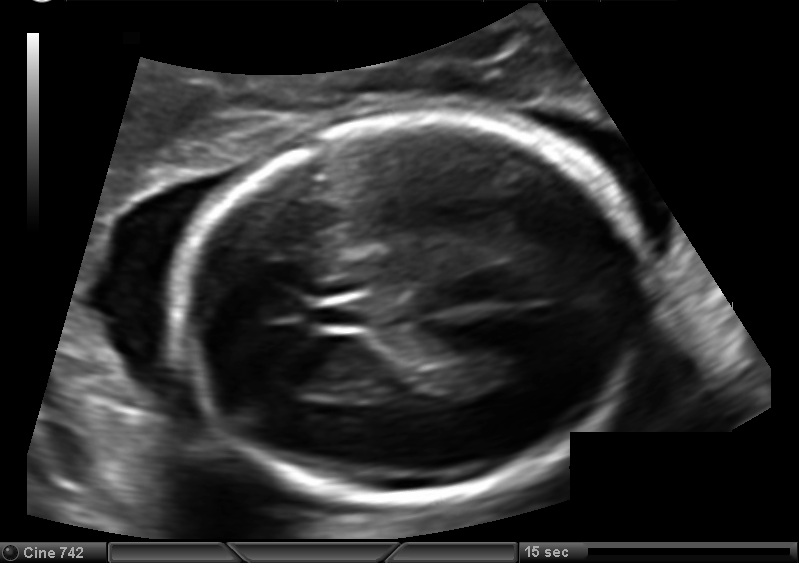
From this fetal ultrasound, estimate the head circumference (image width 101.4 mm).

Head circumference: 178.4 mm.